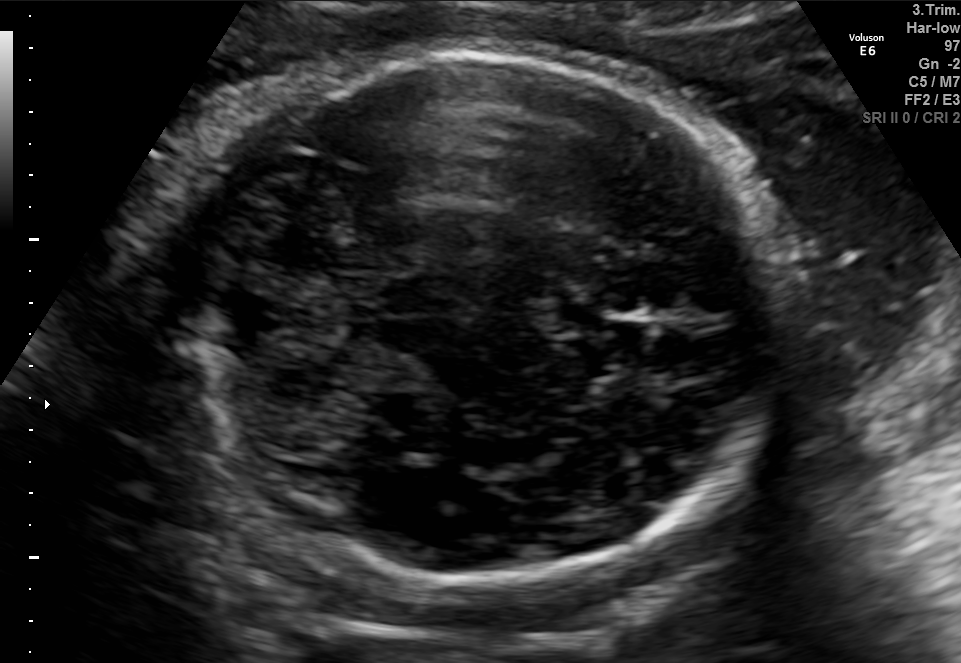
Fetal brain, trans-cerebellum plane. Locate the fetal head and, if visible, the cavum septum pellucidum (CSP) and lateral ventricle (LV). Give bounding boxes as [x1,y1,x2,y2].

Head: [163,55,778,578]